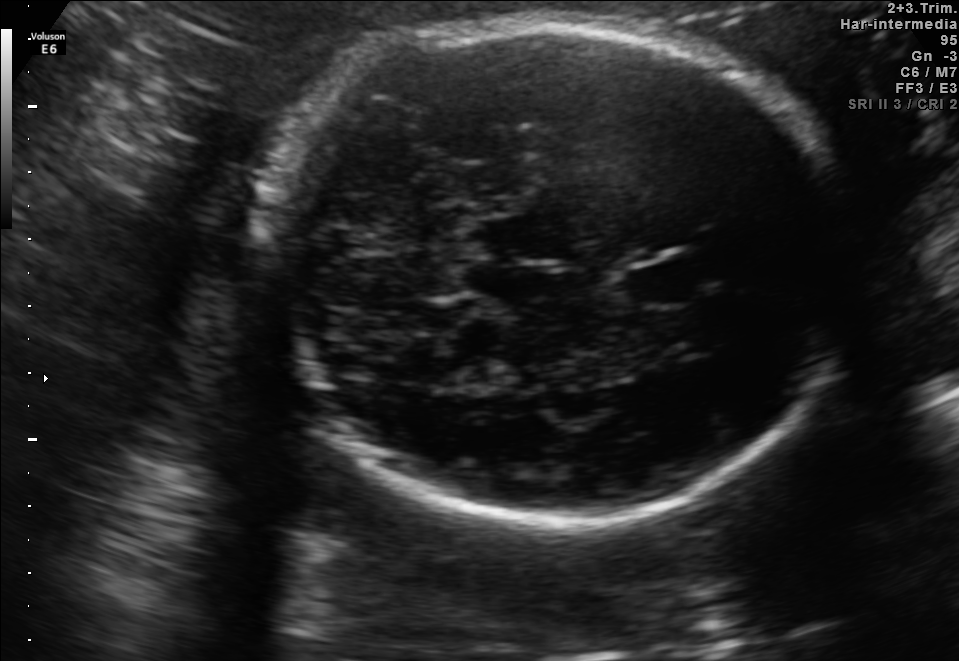
Fetal brain, trans-cerebellum plane. Locate the fetal head.

Head: [263,16,856,525]